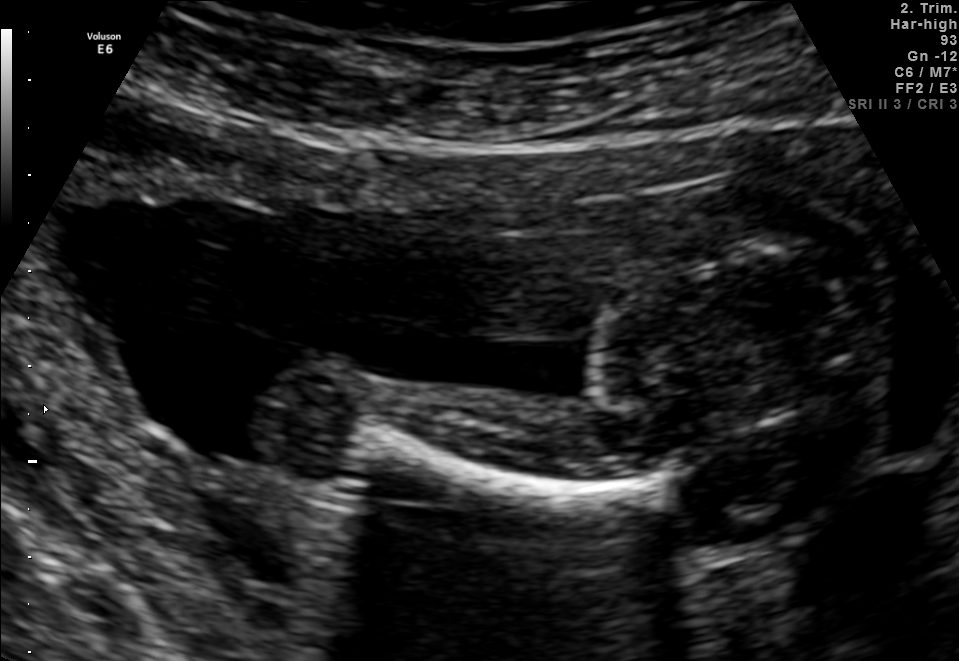
This is a 2D ultrasound frame. Does it show fetal abdomen, fetal brain, fetal femur, fetal thorax, maternal cervix, or other? If it's fetal brain and one of the three standard brain planes (trans-thalamic, trans-cerebellum, trans-ventricular), name which.

Fetal femur